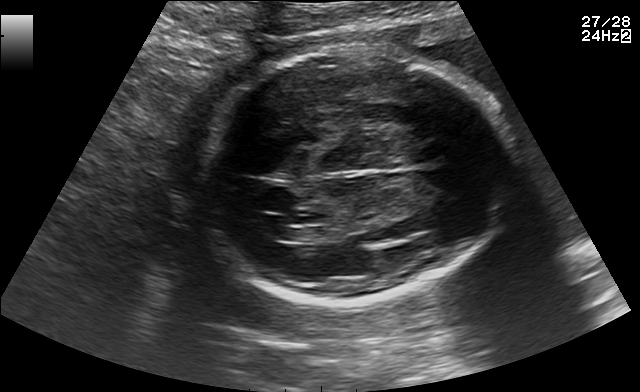
Fetal brain, trans-ventricular plane. Give [x1,y1,x2,y2] bounding boxes for each visible structure among: fetal head, CSP, LV.

Head: [200,45,515,308]